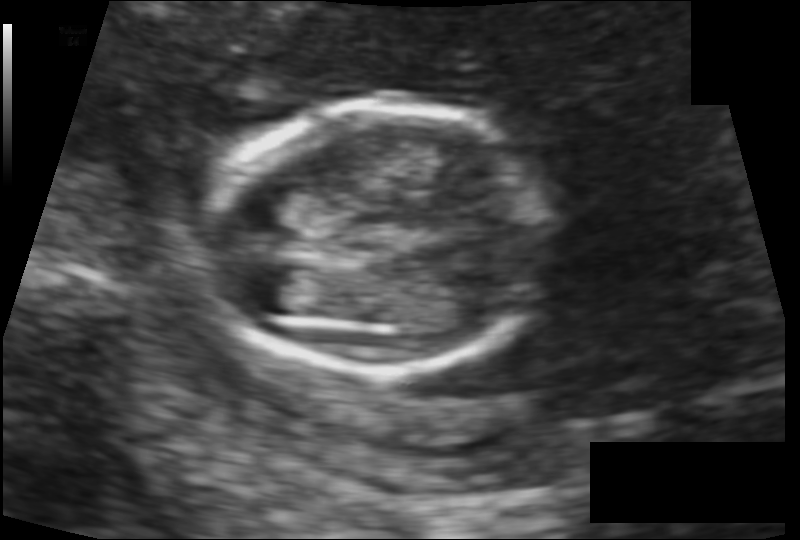
Fetal head ultrasound. Image width: 88.5 mm. Where is the fetal head?

Head bounding box: [203,106,547,373]